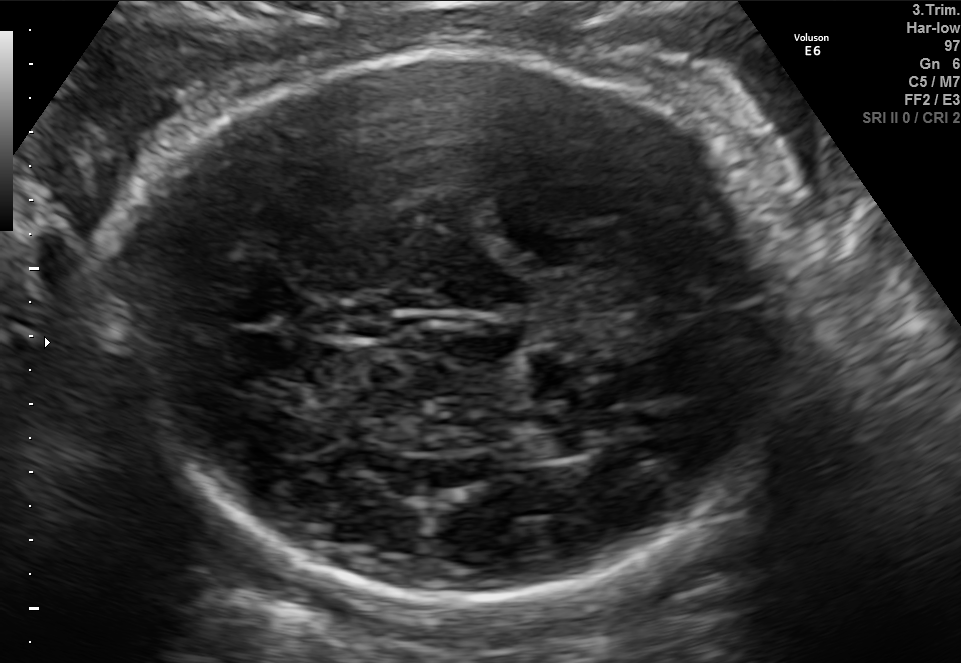
Fetal brain, trans-thalamic plane. Where is the fetal head?

Head bounding box: [120,57,799,606]